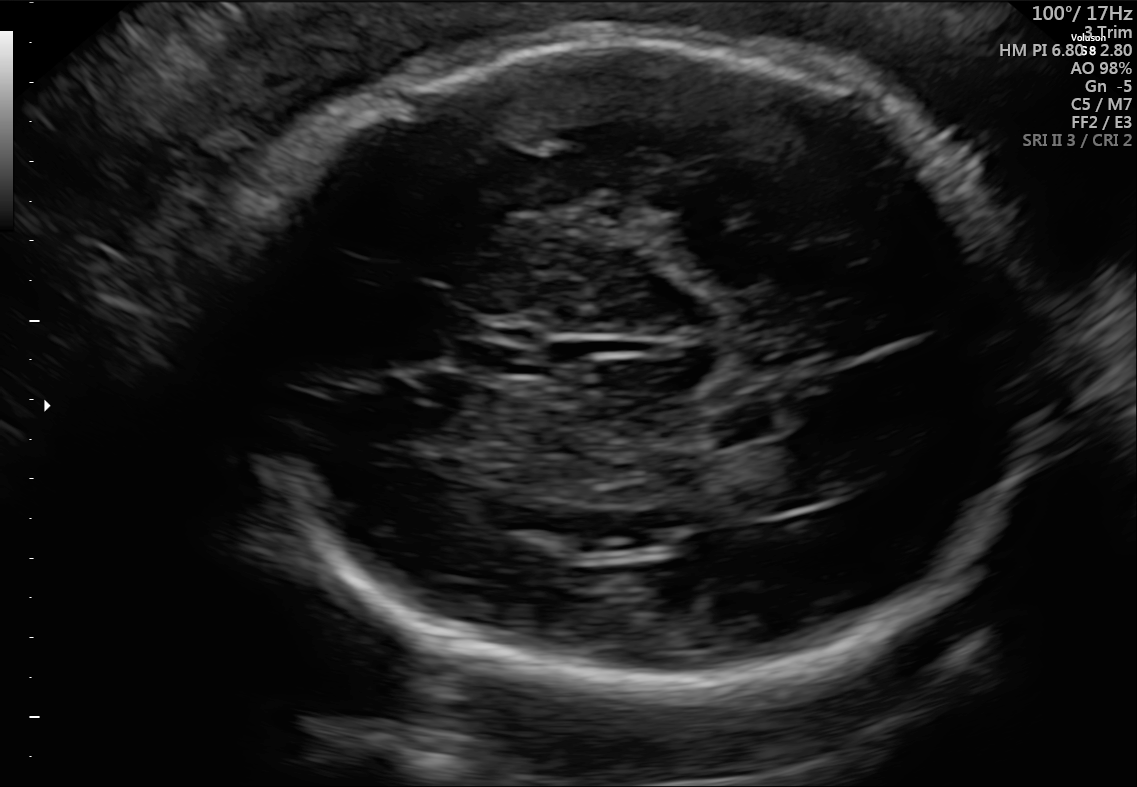
Fetal brain, trans-thalamic plane. Locate the lateral ventricle.

Lateral ventricle: [740,424,868,518]